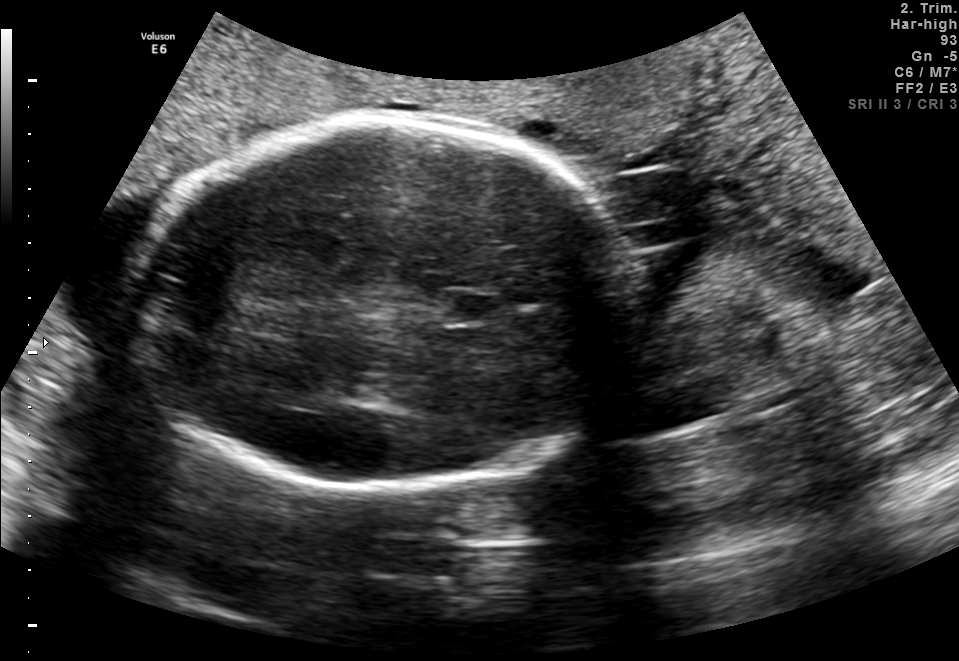
Identify the standard plane in this ultrasound image: fetal abdomen, fetal brain, fetal femur, fetal thorax, maternal cervix, or other. If it's fetal brain and one of the three standard brain planes (trans-thalamic, trans-cerebellum, trans-ventricular), name which.

Fetal brain (trans-thalamic plane)